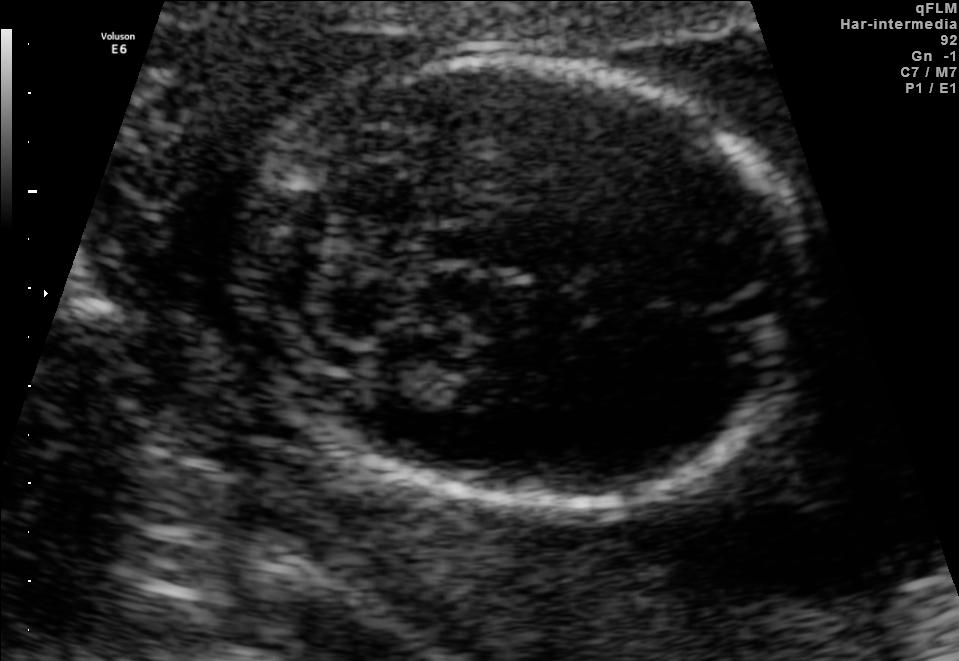
In this fetal brain, trans-cerebellum plane, give bounding boxes for the head outline, cavum septum pellucidum (CSP), and lateral ventricle (LV), where visible.

Head: [245,58,810,511]